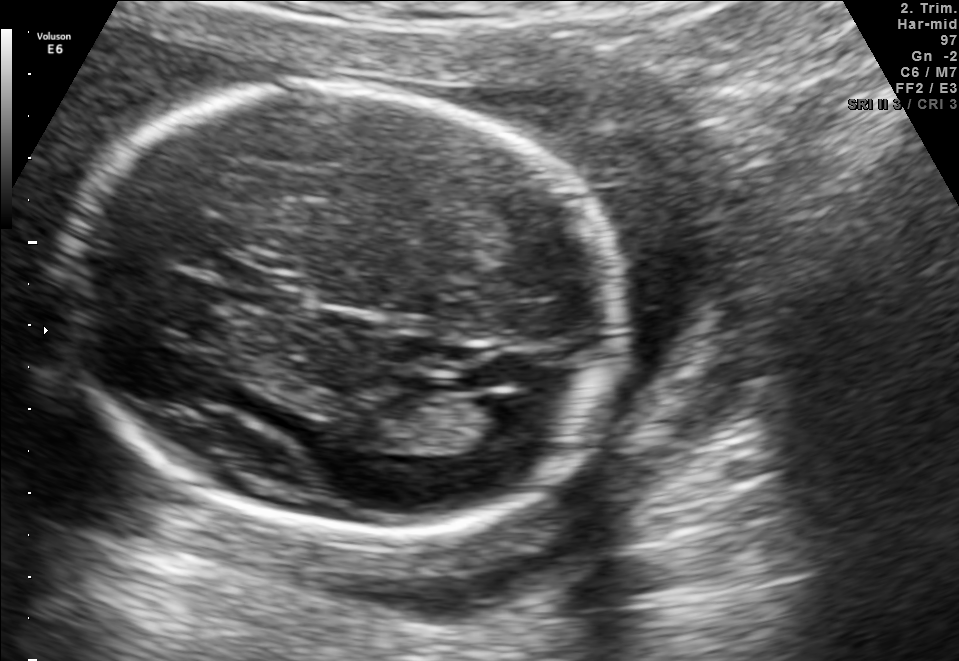
Fetal brain, trans-ventricular plane. Where is the lateral ventricle?

Lateral ventricle bounding box: [478,388,558,443]